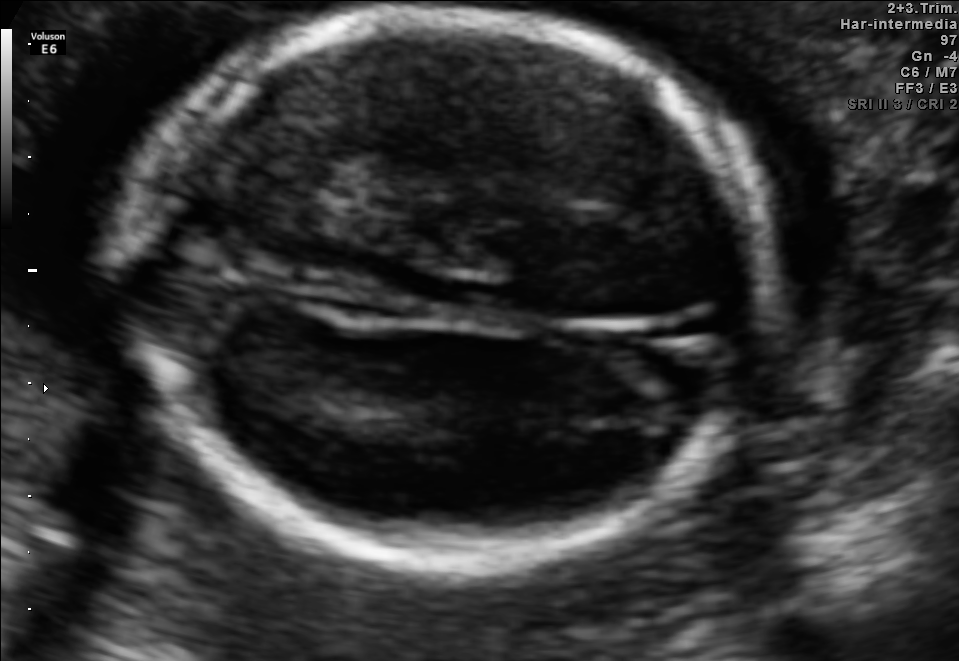
Classify this ultrasound image as one of these — fetal abdomen, fetal brain, fetal femur, fetal thorax, maternal cervix, or other. If it's fetal brain and one of the three standard brain planes (trans-thalamic, trans-cerebellum, trans-ventricular), name which.

Fetal brain (trans-thalamic plane)